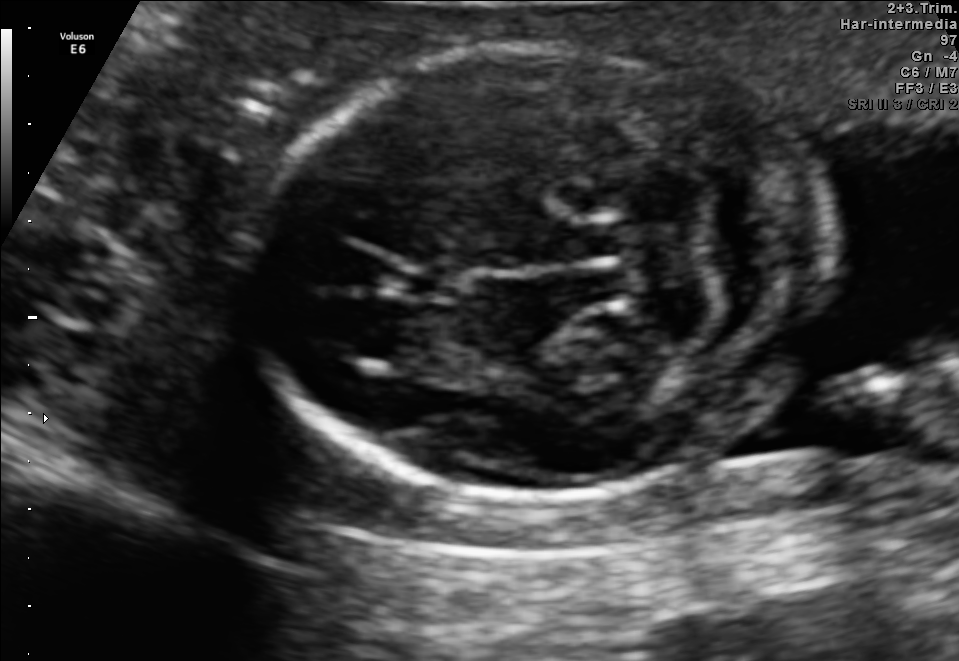
Fetal brain, trans-cerebellum plane. Give [x1,y1,x2,y2] bounding boxes for each visible structure among: fetal head, CSP, LV.

Head: [252,46,825,497]
CSP: [400,263,461,301]